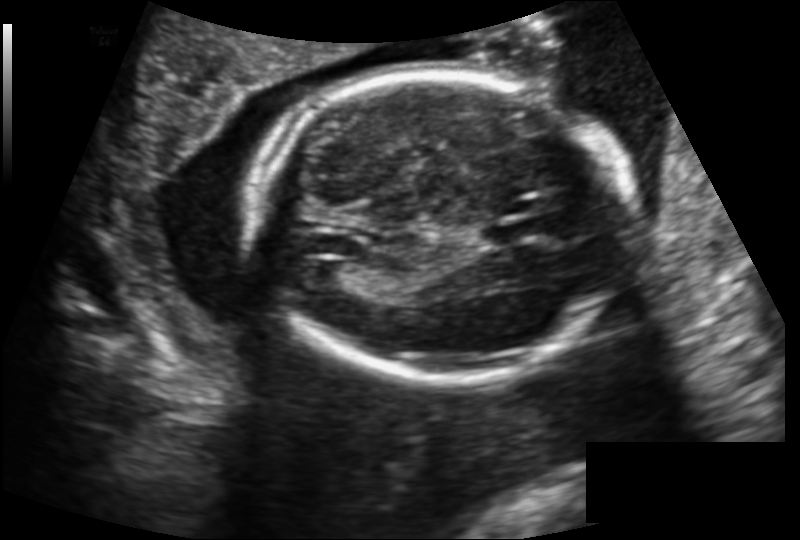
Fetal head ultrasound. Image width: 127.5 mm. Locate the fetal head and, if visible, the cavum septum pellucidum (CSP) and lateral ventricle (LV). Give bounding boxes as [x1,y1,x2,y2].

Head: [250,70,631,380]
CSP: [480,216,536,248]
Lateral ventricle: [308,262,348,287]